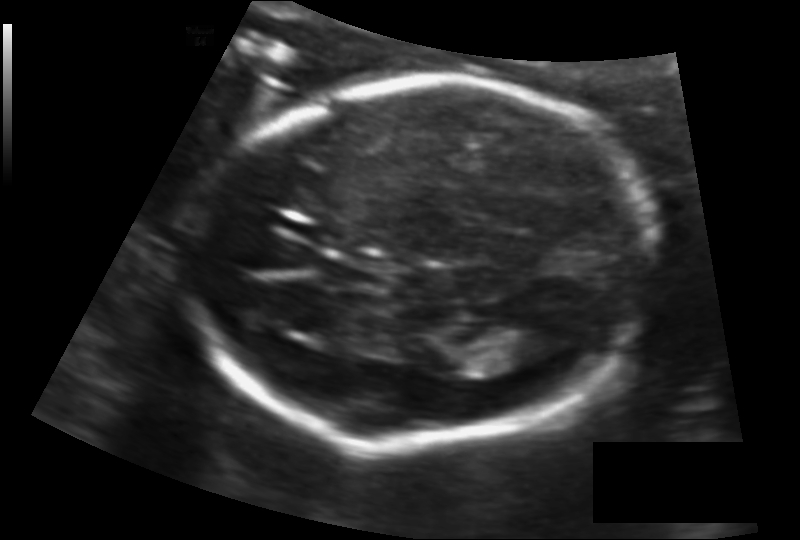
Fetal head ultrasound. Image width: 100.0 mm. Give [x1,y1,x2,y2] bounding boxes for each visible structure among: fetal head, CSP, LV.

Head: [188,83,654,446]